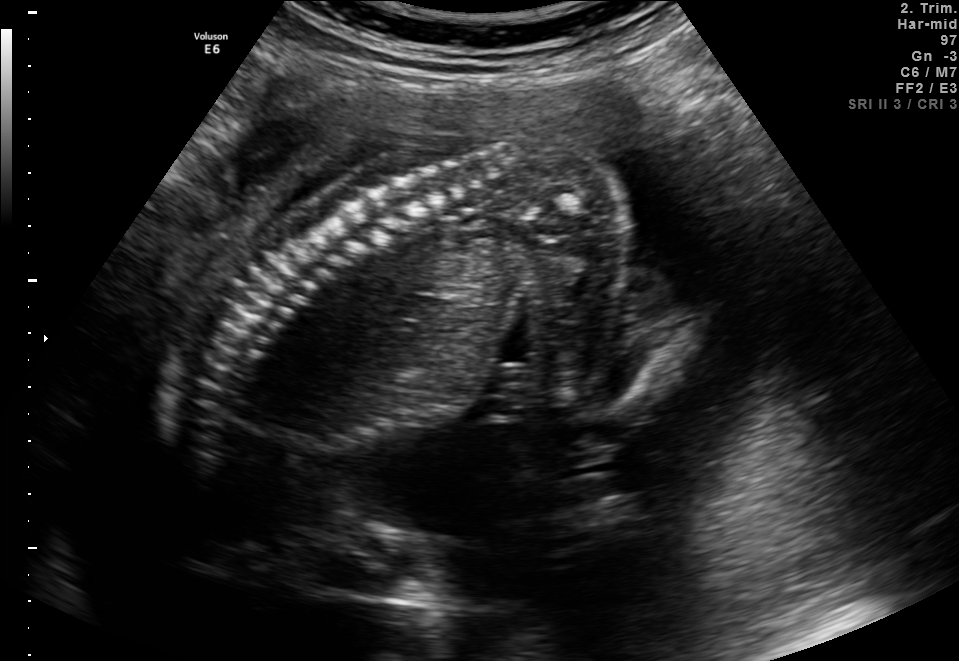
This is a 2D ultrasound frame. Does it show fetal abdomen, fetal brain, fetal femur, fetal thorax, maternal cervix, or other? If it's fetal brain and one of the three standard brain planes (trans-thalamic, trans-cerebellum, trans-ventricular), name which.

Other